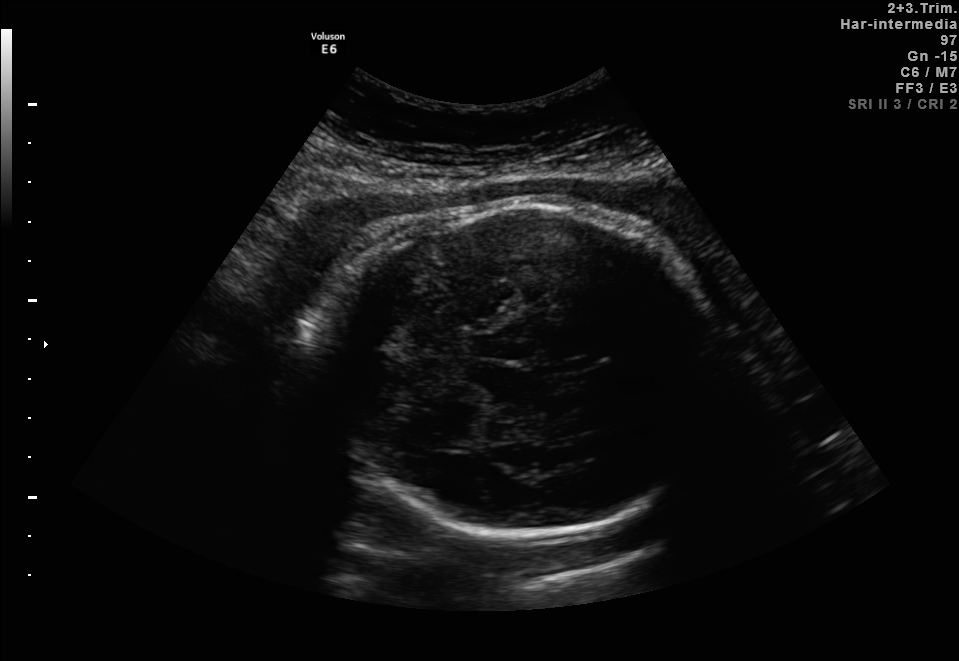
This is a 2D ultrasound frame. Does it show fetal abdomen, fetal brain, fetal femur, fetal thorax, maternal cervix, or other? If it's fetal brain and one of the three standard brain planes (trans-thalamic, trans-cerebellum, trans-ventricular), name which.

Fetal brain (trans-thalamic plane)